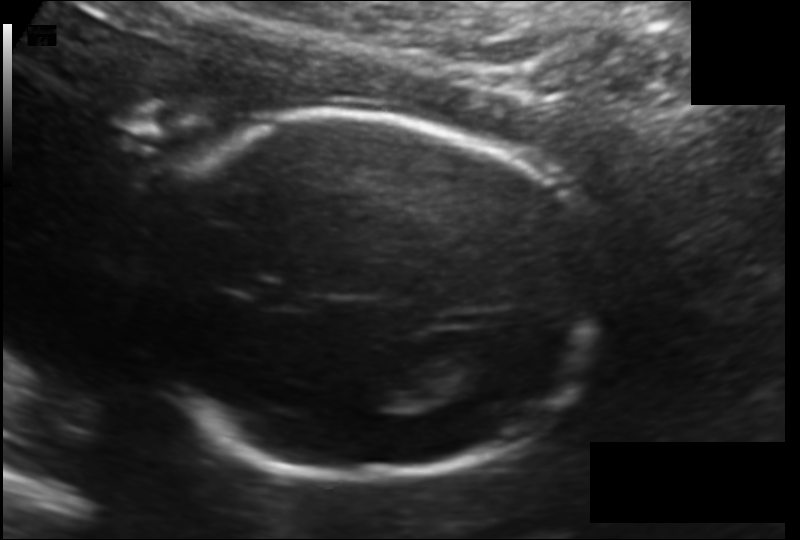
Fetal head ultrasound. Image width: 107.8 mm. Where is the fetal head?

Head bounding box: [133,112,598,480]